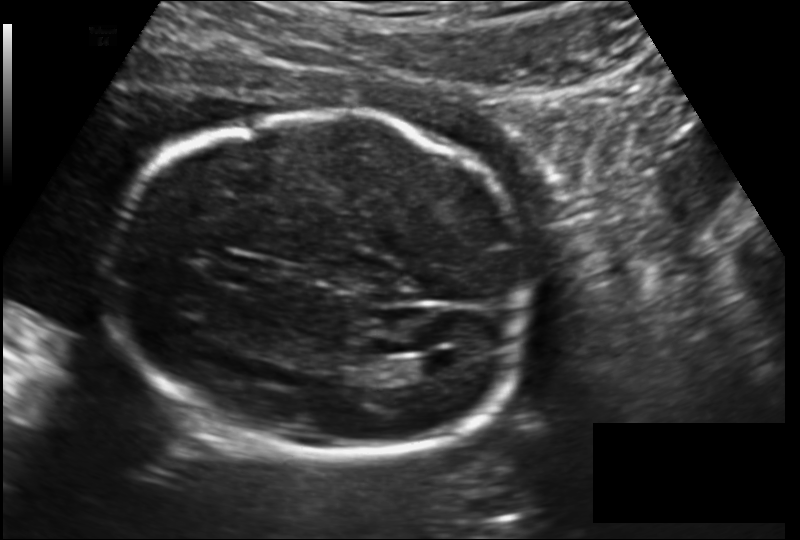
Estimate the fetal head circumference from this 2D ultrasound.

Head circumference: 192.6 mm (image width 125.8 mm).